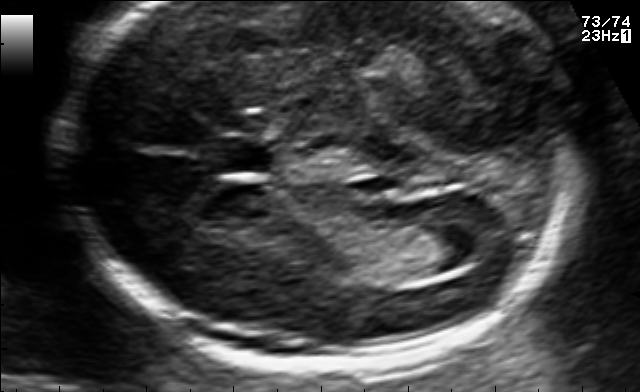
In this fetal brain, trans-ventricular plane, give the bounding box of the lateral ventricle.

[423,206,514,273]